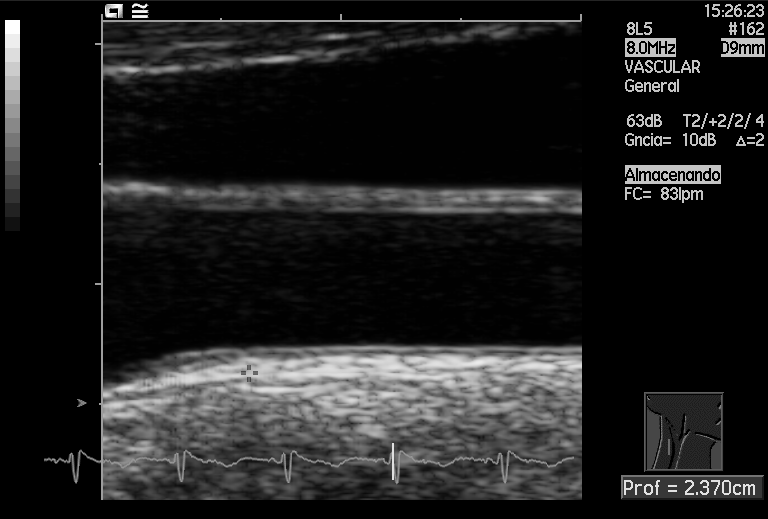
Which standard ultrasound plane is shown: fetal abdomen, fetal brain, fetal femur, fetal thorax, maternal cervix, or other? If it's fetal brain and one of the three standard brain planes (trans-thalamic, trans-cerebellum, trans-ventricular), name which.

Other